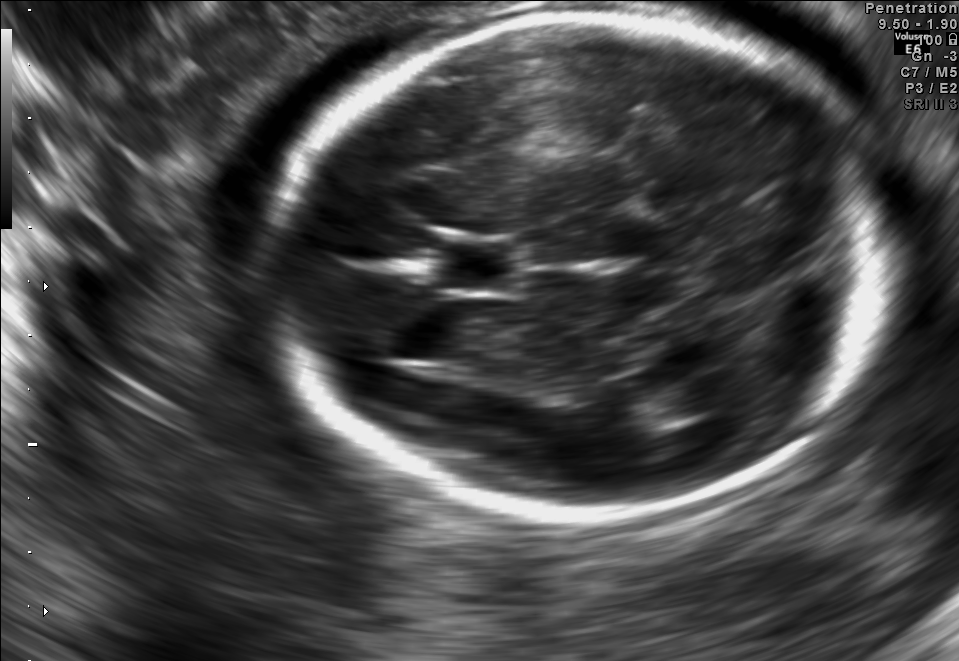
In this fetal brain, trans-thalamic plane, give bounding boxes for the head outline, cavum septum pellucidum (CSP), and lateral ventricle (LV), where visible.

Head: [272,12,899,521]
CSP: [440,244,514,287]